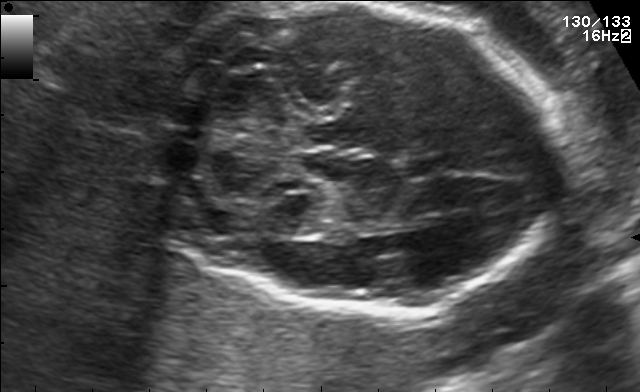
Fetal brain, trans-cerebellum plane. Locate the cavum septum pellucidum.

CSP: [399,151,455,182]